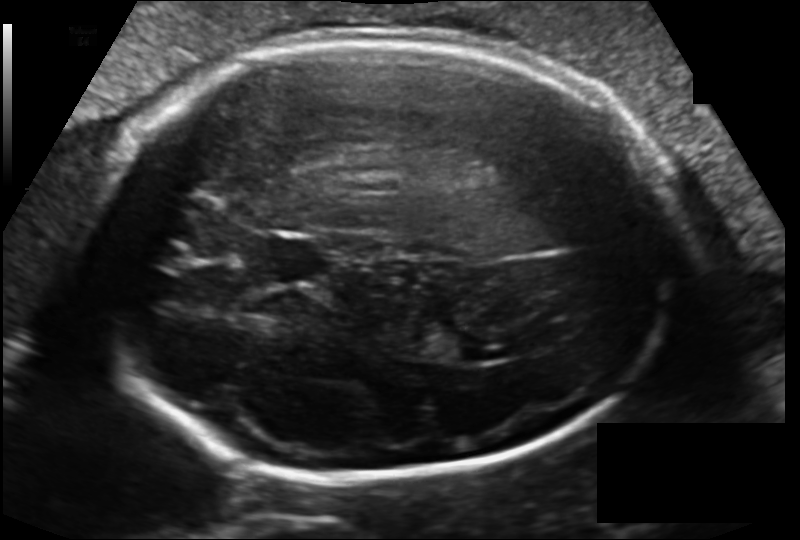
Fetal head ultrasound. Image width: 129.6 mm. Where is the cavum septum pellucidum?

CSP bounding box: [246,230,331,288]